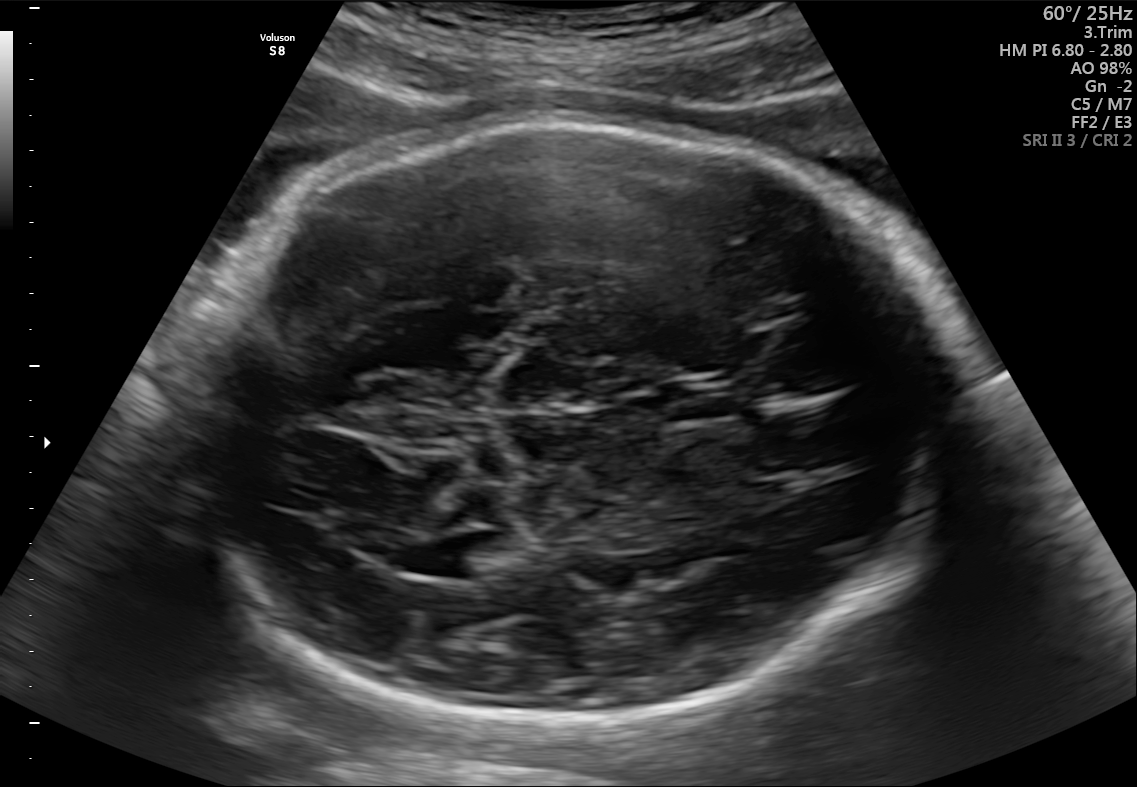
Identify the standard plane in this ultrasound image: fetal abdomen, fetal brain, fetal femur, fetal thorax, maternal cervix, or other. If it's fetal brain and one of the three standard brain planes (trans-thalamic, trans-cerebellum, trans-ventricular), name which.

Fetal brain (trans-ventricular plane)